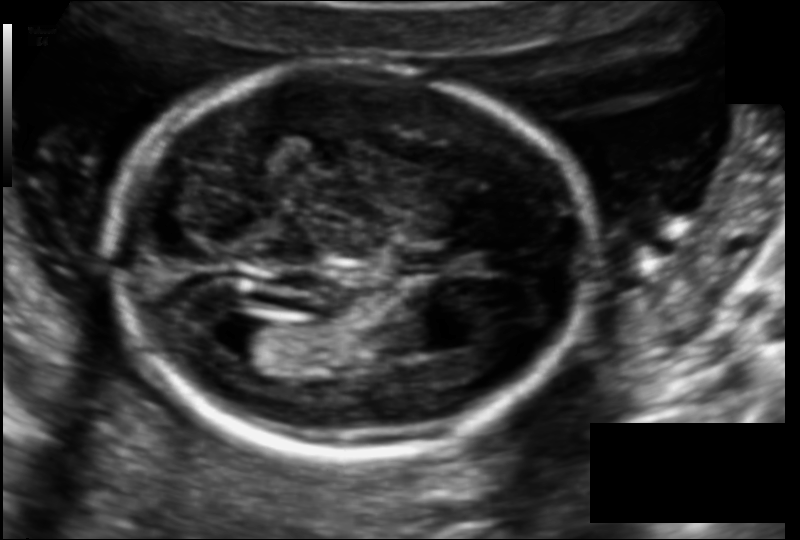
Fetal head ultrasound. Image width: 91.5 mm. Give [x1,y1,x2,y2] bounding boxes for each visible structure among: fetal head, CSP, LV.

Head: [111,63,594,454]
CSP: [401,253,458,274]
Lateral ventricle: [205,307,283,366]